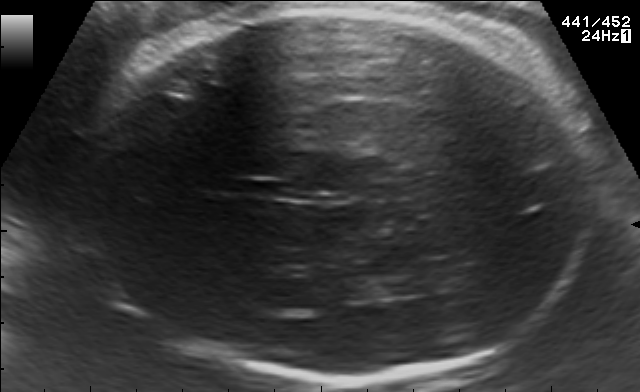
Fetal brain, trans-thalamic plane. Give [x1,y1,x2,y2] bounding boxes for each visible structure among: fetal head, CSP, LV.

Head: [72,7,591,377]